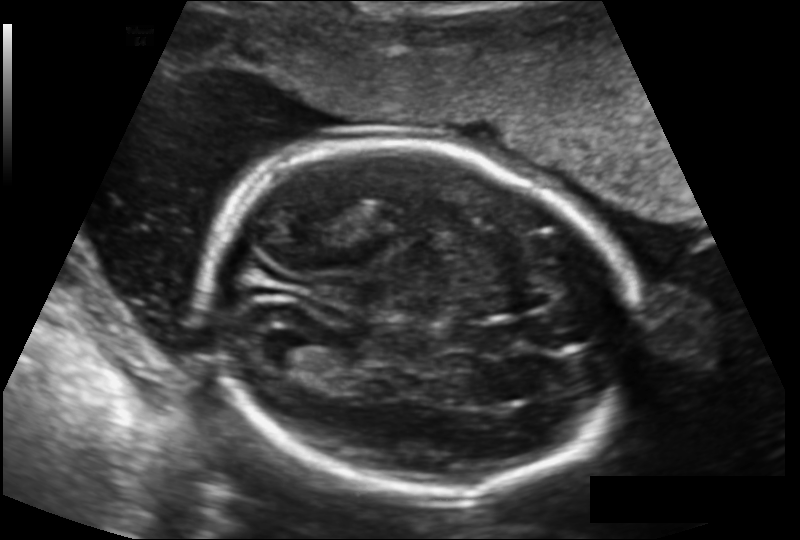
Fetal head ultrasound. Image width: 114.2 mm. Locate the fetal head and, if visible, the cavum septum pellucidum (CSP) and lateral ventricle (LV). Give bounding boxes as [x1,y1,x2,y2].

Head: [204,141,634,495]
Lateral ventricle: [260,324,332,383]